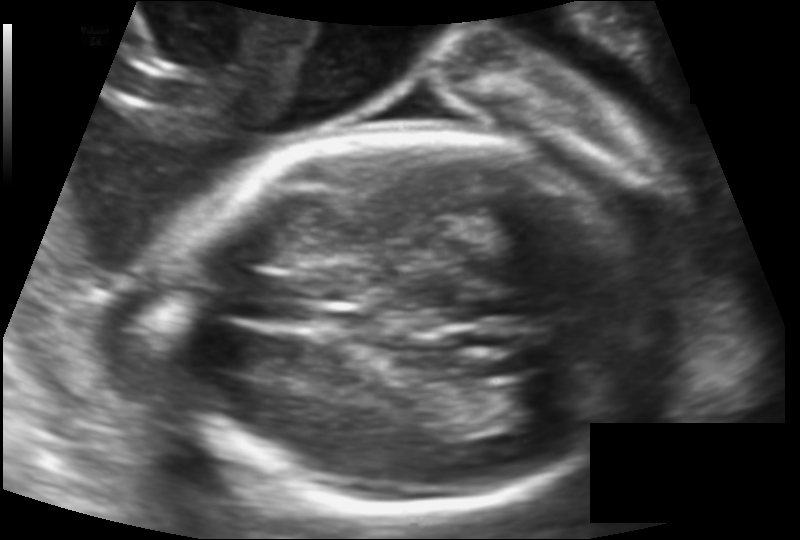
Fetal head ultrasound. Image width: 106.2 mm. Give [x1,y1,x2,y2] bounding boxes for each visible structure among: fetal head, CSP, LV.

Head: [170,129,655,515]
Lateral ventricle: [497,372,578,428]